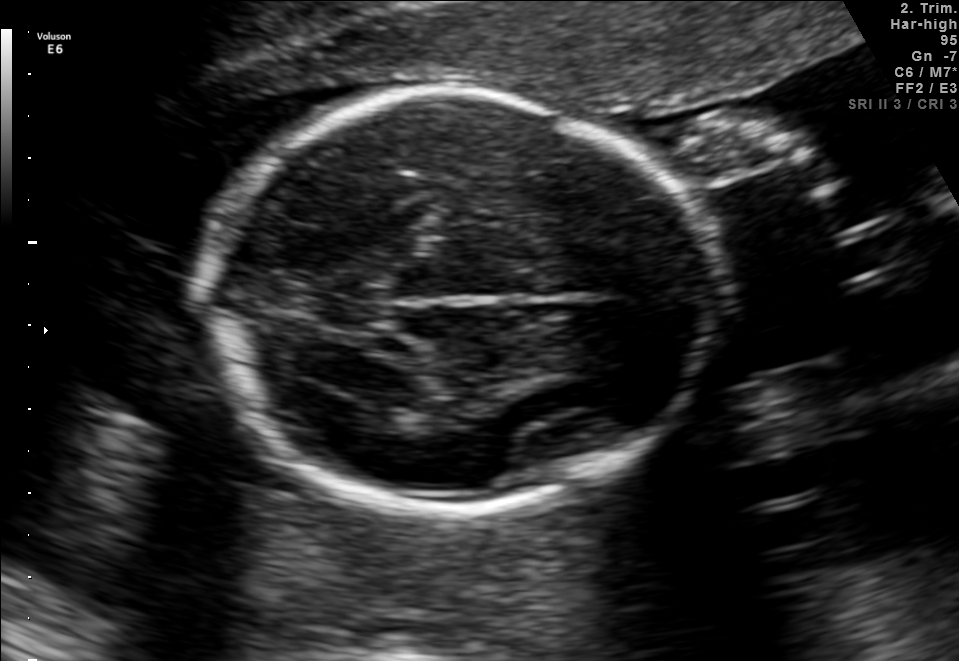
Fetal brain, trans-thalamic plane. Where is the lateral ventricle?

Lateral ventricle bounding box: [326,345,443,419]